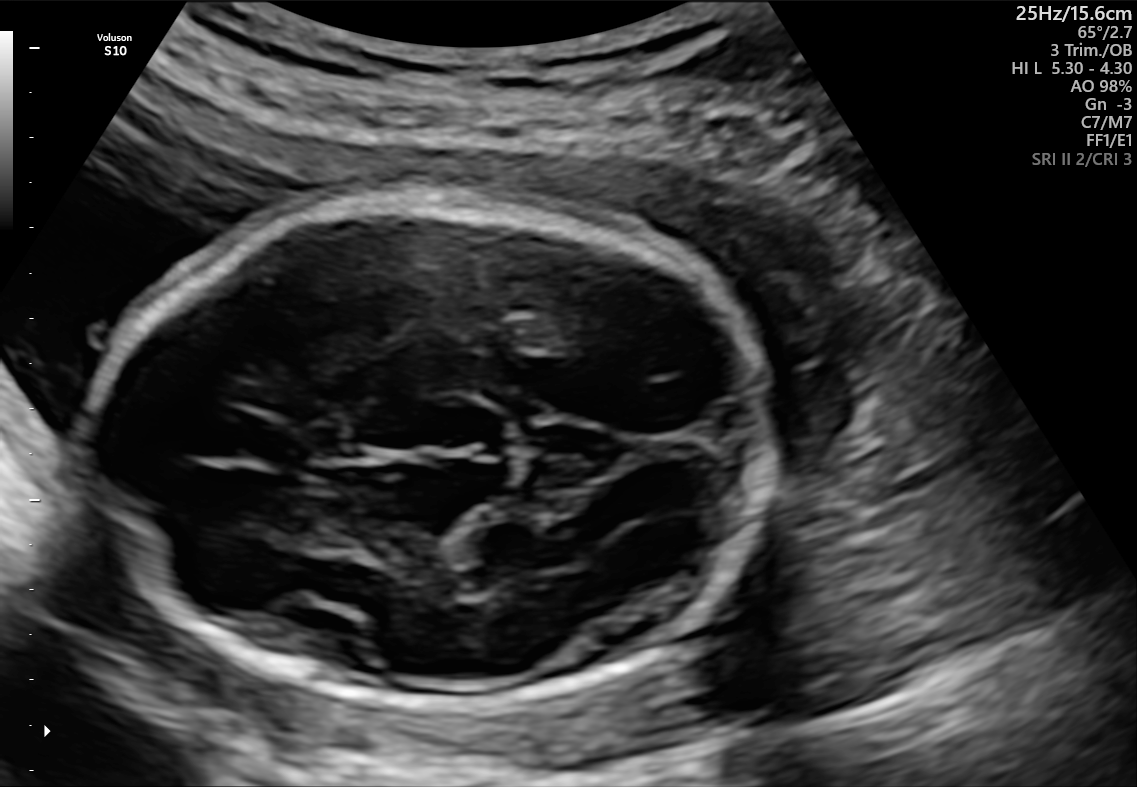
In this fetal brain, trans-thalamic plane, give bounding boxes for the head outline, cavum septum pellucidum (CSP), and lateral ventricle (LV), where visible.

Head: [88,193,772,704]